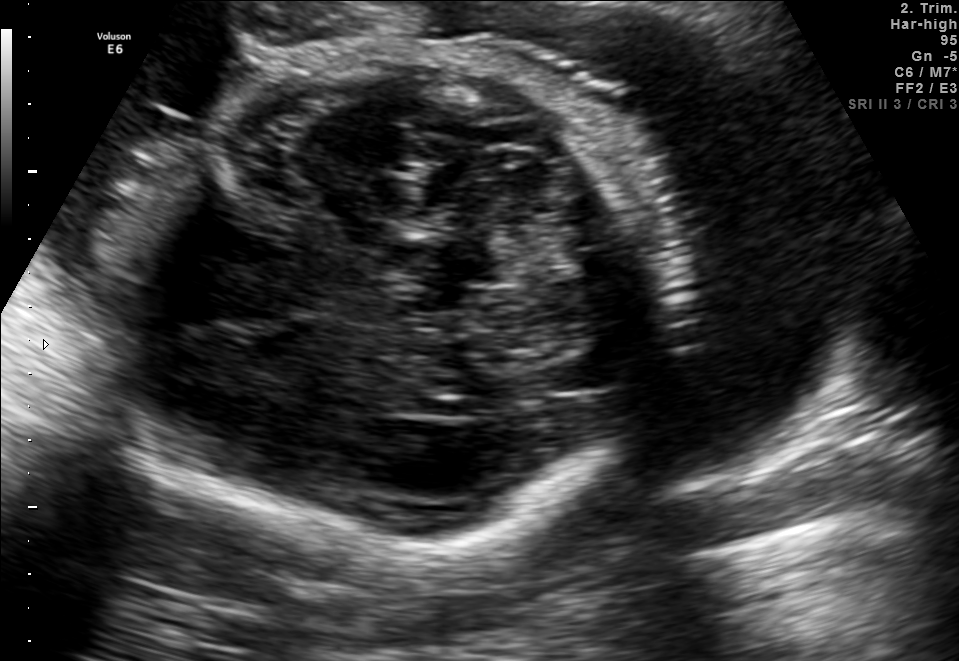
In this fetal brain, trans-cerebellum plane, give bounding boxes for the head outline, cavum septum pellucidum (CSP), and lateral ventricle (LV), where visible.

Head: [116,41,669,560]